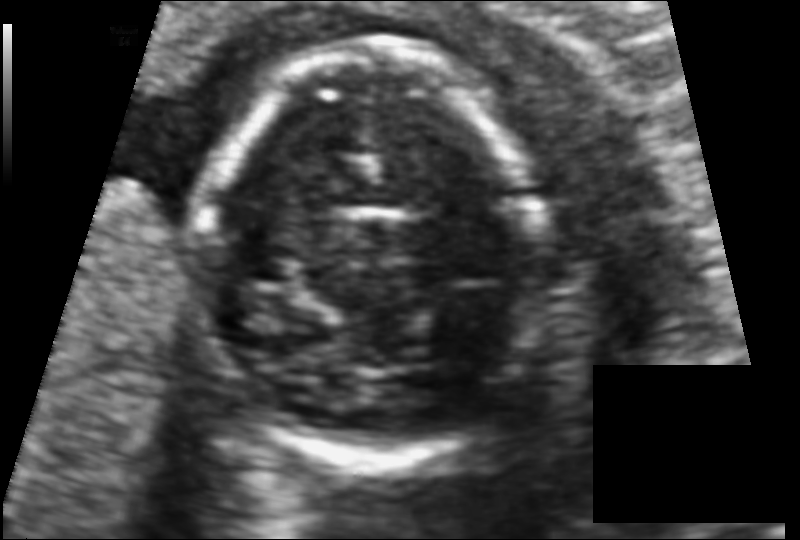
Fetal head ultrasound. Image width: 74.5 mm. Locate the fetal head.

Head: [205,42,541,457]